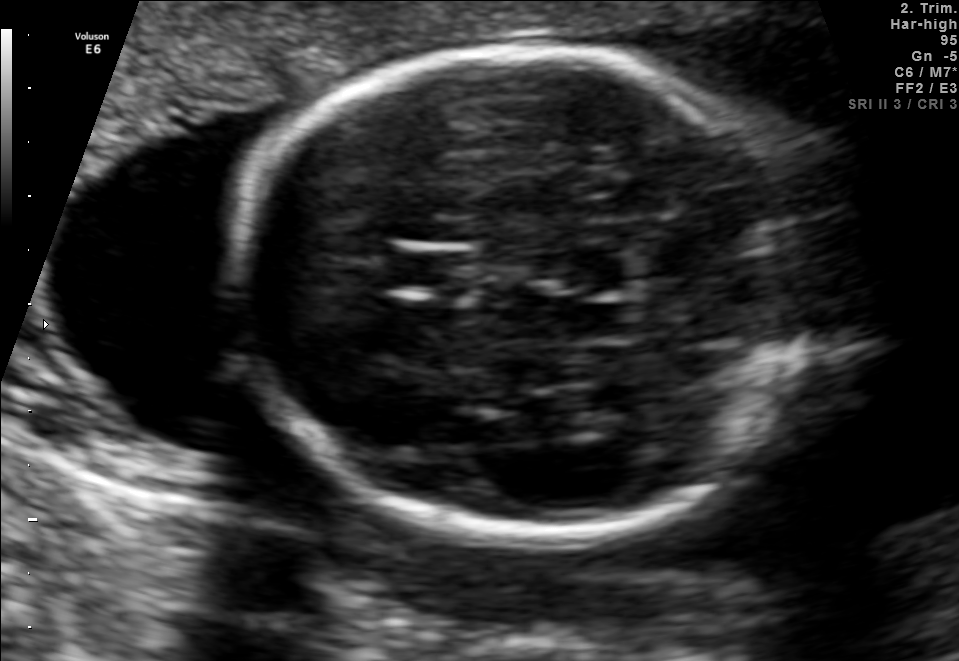
Fetal brain, trans-thalamic plane. Where is the fetal head?

Head bounding box: [228,50,813,541]